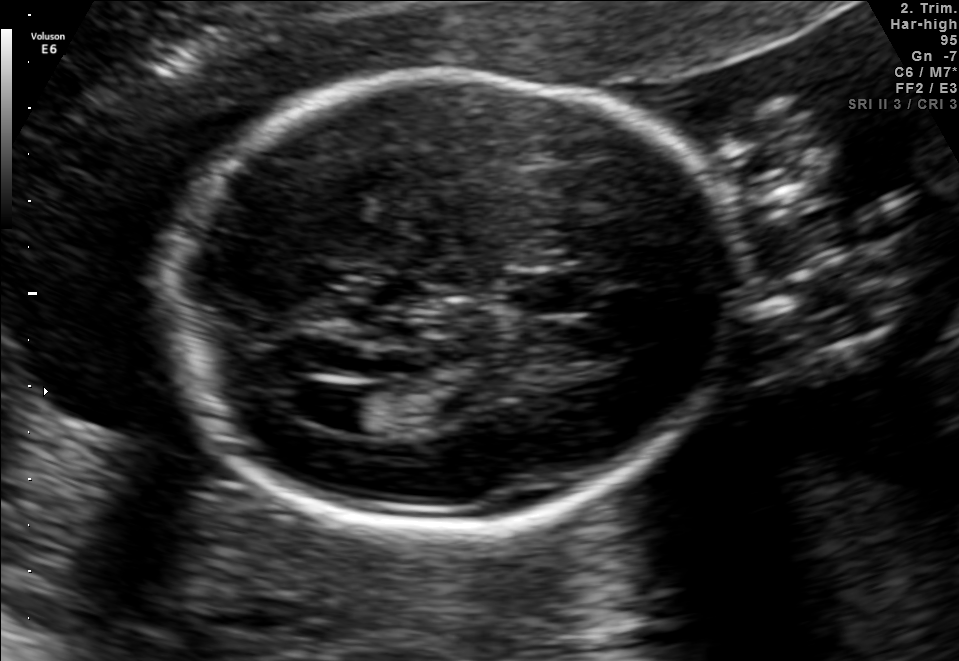
Fetal brain, trans-ventricular plane. Where is the cavum septum pellucidum?

CSP bounding box: [497,267,601,321]